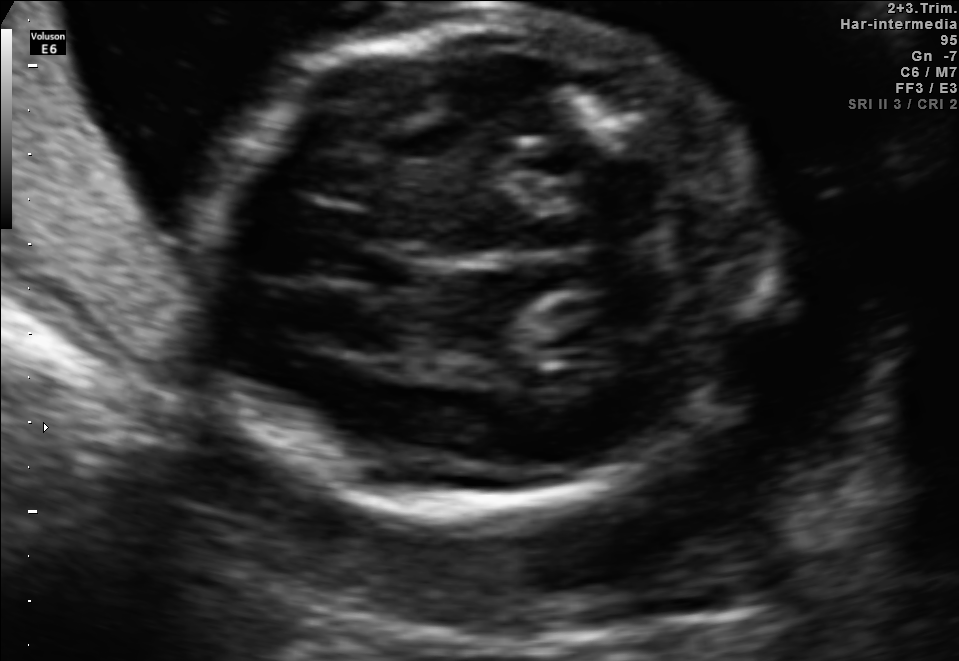
In this fetal brain, trans-cerebellum plane, give the bounding box of the cavum septum pellucidum.

[348,245,426,295]